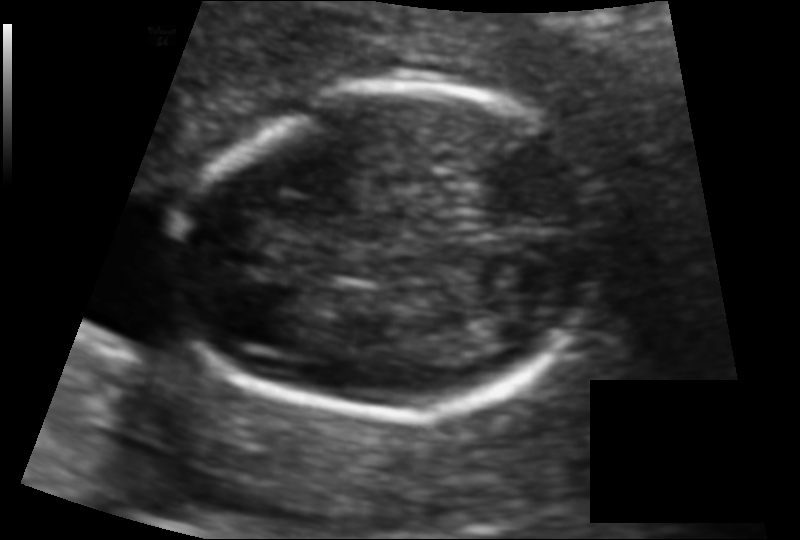
In this fetal head ultrasound, give the bounding box of the fetal head. Image width: 76.2 mm.

[176,86,602,415]